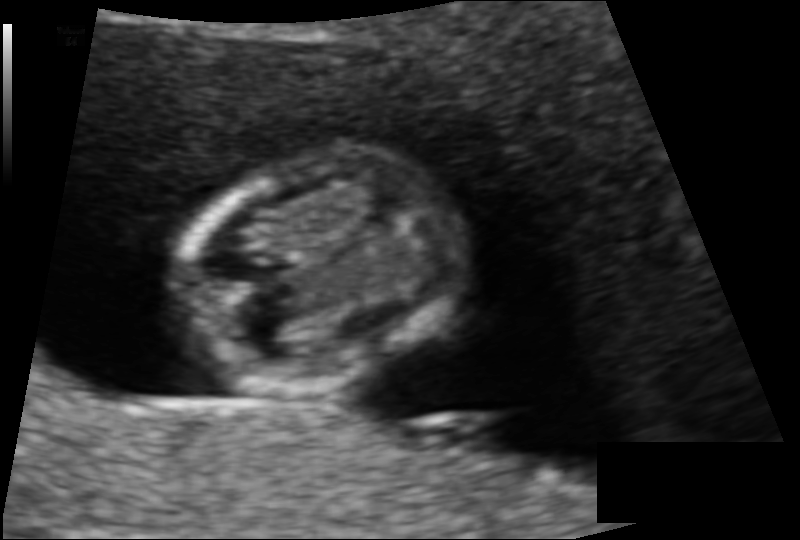
Fetal head ultrasound. Image width: 68.5 mm. Give [x1,y1,x2,y2] bounding boxes for each visible structure among: fetal head, CSP, LV.

Head: [172,151,468,399]